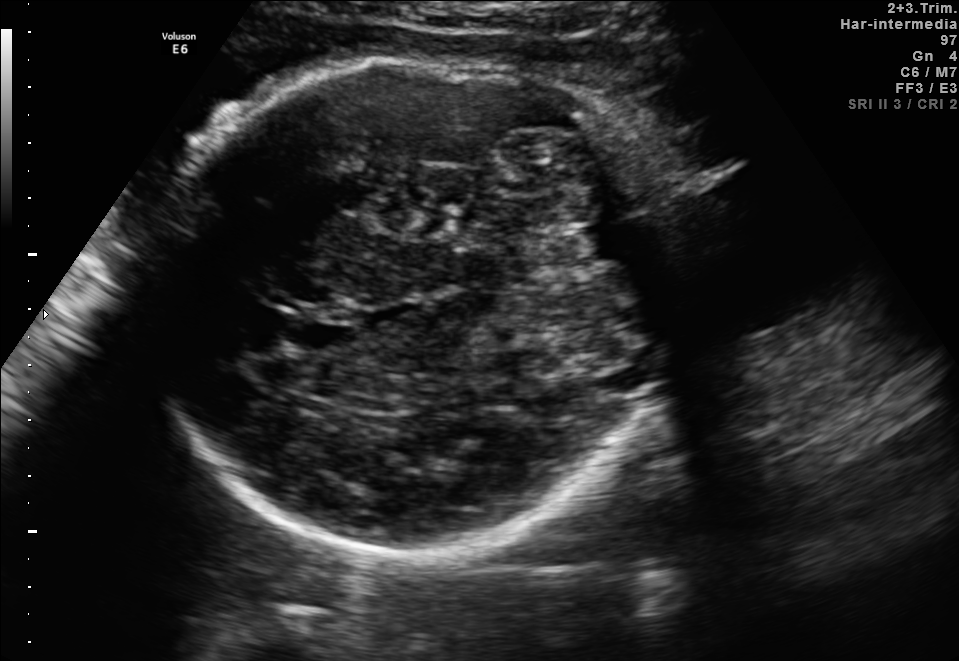
Fetal brain, trans-thalamic plane. Locate the cavum septum pellucidum.

CSP: [288,314,357,350]